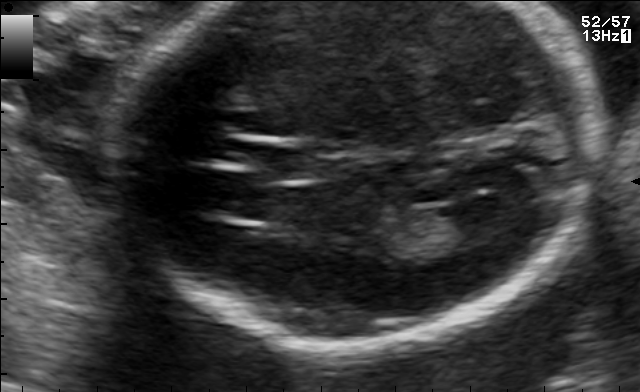
In this fetal brain, trans-ventricular plane, give the bounding box of the cavum septum pellucidum.

[246,144,350,180]